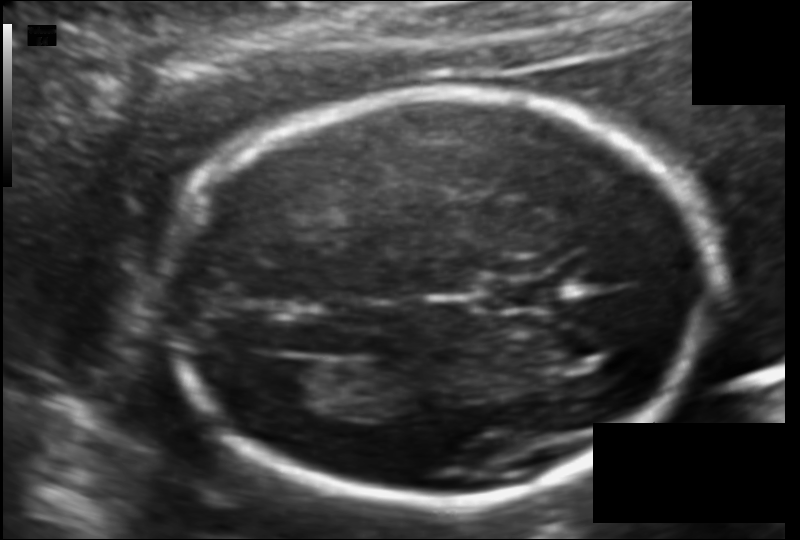
In this fetal head ultrasound, give the bounding box of the cavum septum pellucidum. Image width: 88.5 mm.

[482,278,553,310]